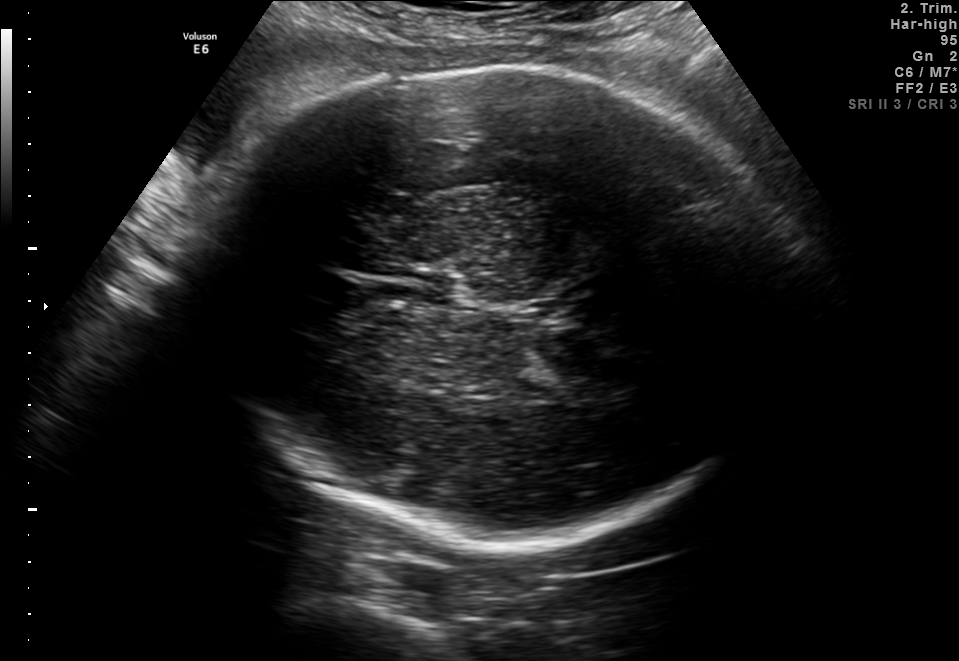
Fetal brain, trans-thalamic plane. Locate the fetal head and, if visible, the cavum septum pellucidum (CSP) and lateral ventricle (LV). Give bounding boxes as [x1,y1,x2,y2].

Head: [203,67,800,548]